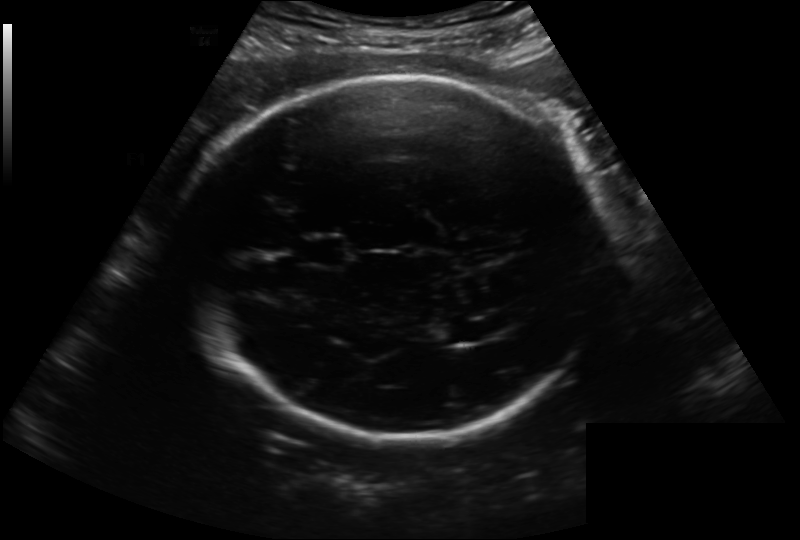
Fetal head ultrasound. Image width: 177.3 mm. Locate the fetal head and, if visible, the cavum septum pellucidum (CSP) and lateral ventricle (LV). Give bounding boxes as [x1,y1,x2,y2].

Head: [179,74,607,436]
CSP: [303,237,346,266]
Lateral ventricle: [434,321,474,345]